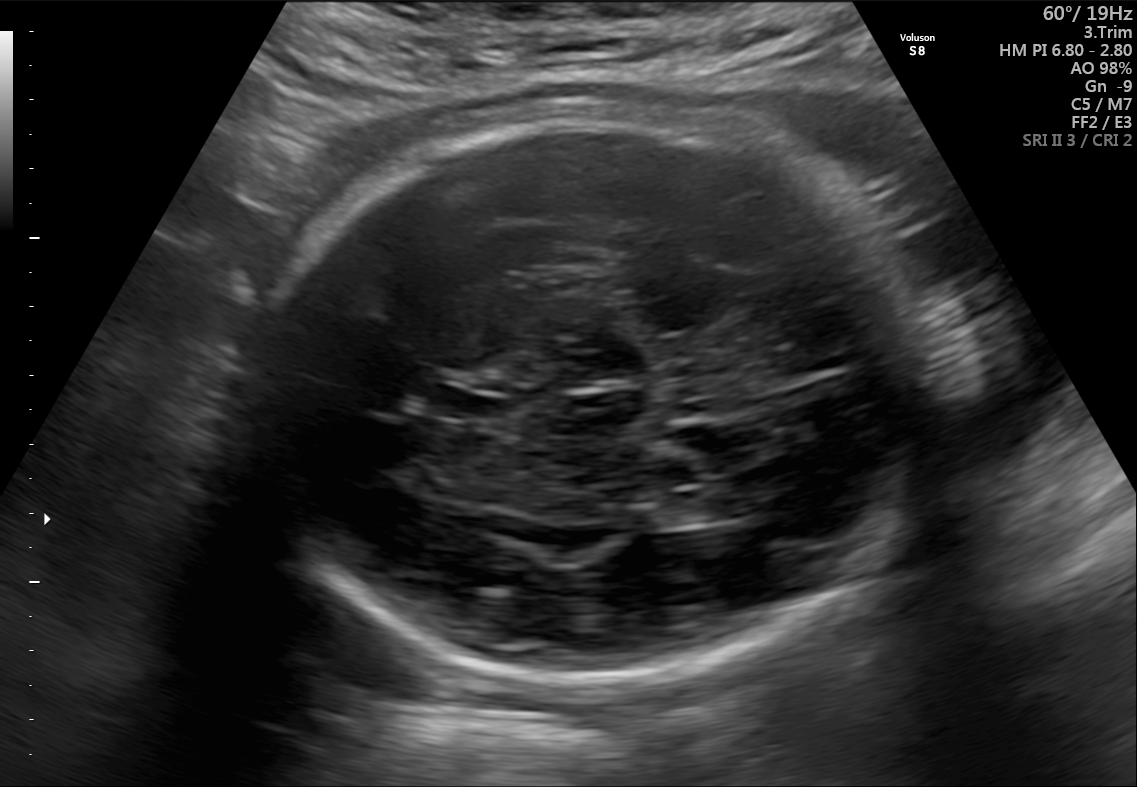
Fetal brain, trans-ventricular plane. Give [x1,y1,x2,y2] bounding boxes for each visible structure among: fetal head, CSP, LV.

Head: [248,104,937,700]